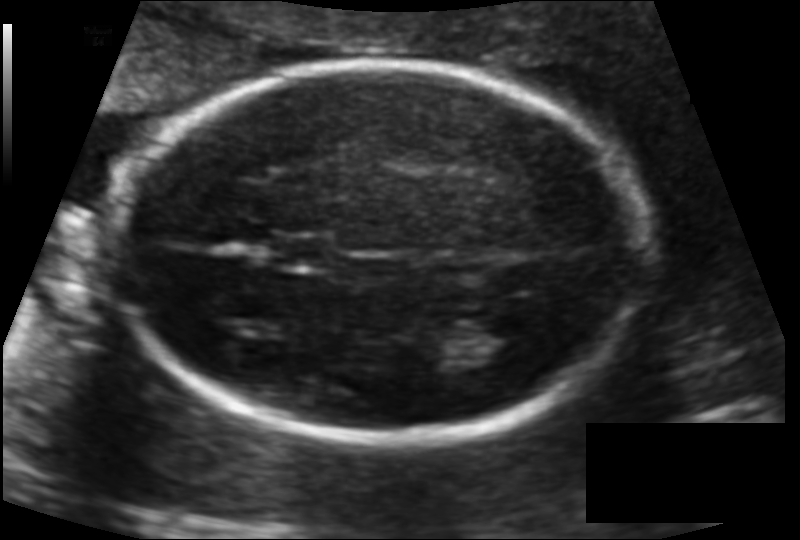
Estimate the fetal head circumference from this 2D ultrasound.

Head circumference: 167.2 mm (image width 91.7 mm).